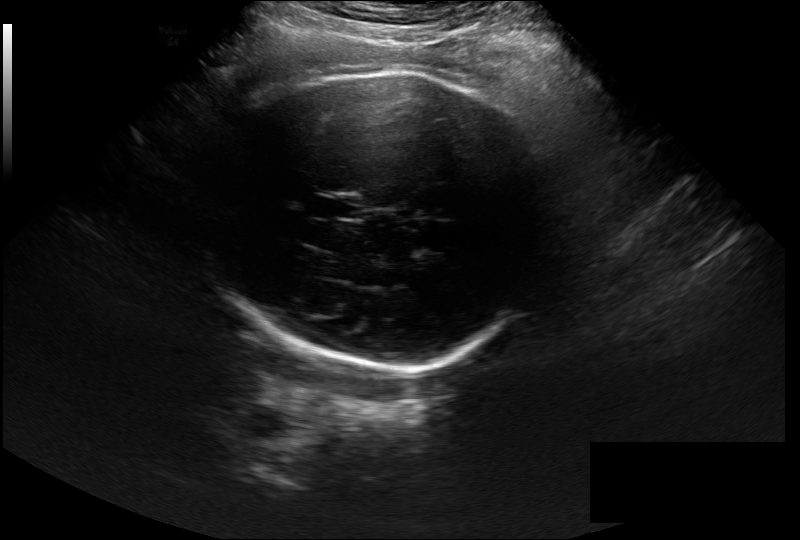
What is the fetal head circumference? Image width is 237.6 mm.

313.2 mm